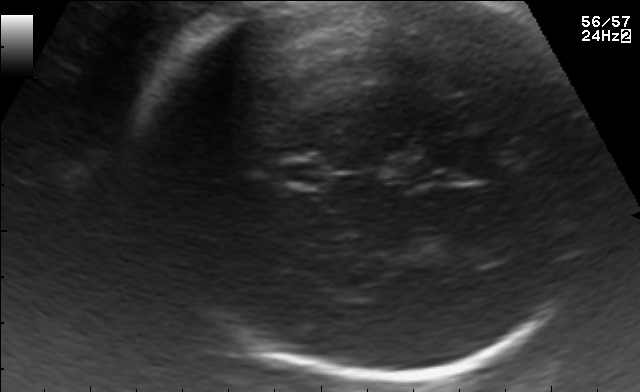
Fetal brain, trans-thalamic plane. Where is the fetal head?

Head bounding box: [137,1,602,377]